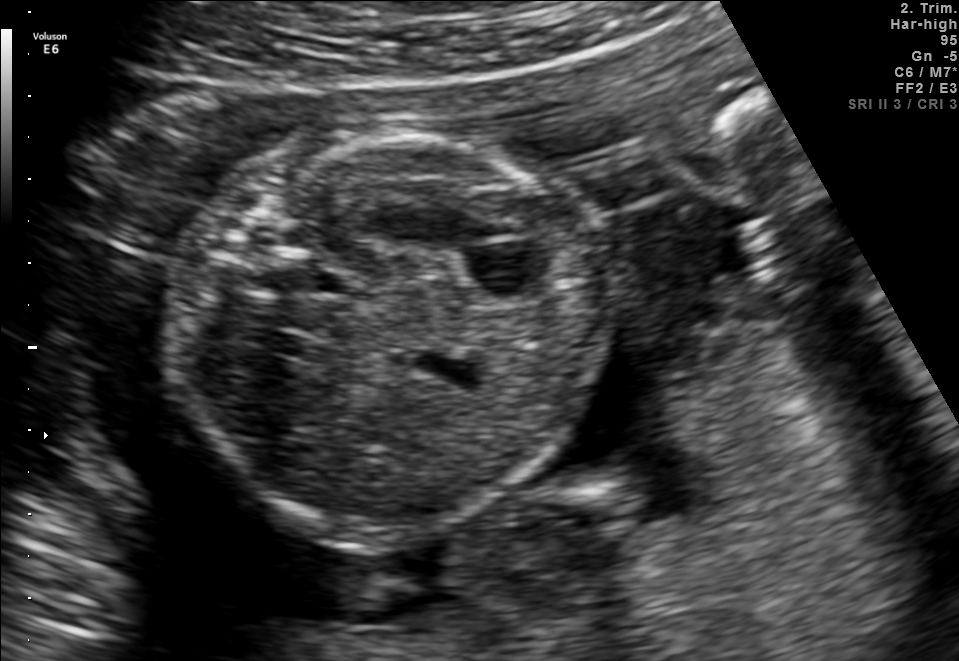
Which standard ultrasound plane is shown: fetal abdomen, fetal brain, fetal femur, fetal thorax, maternal cervix, or other? If it's fetal brain and one of the three standard brain planes (trans-thalamic, trans-cerebellum, trans-ventricular), name which.

Fetal abdomen